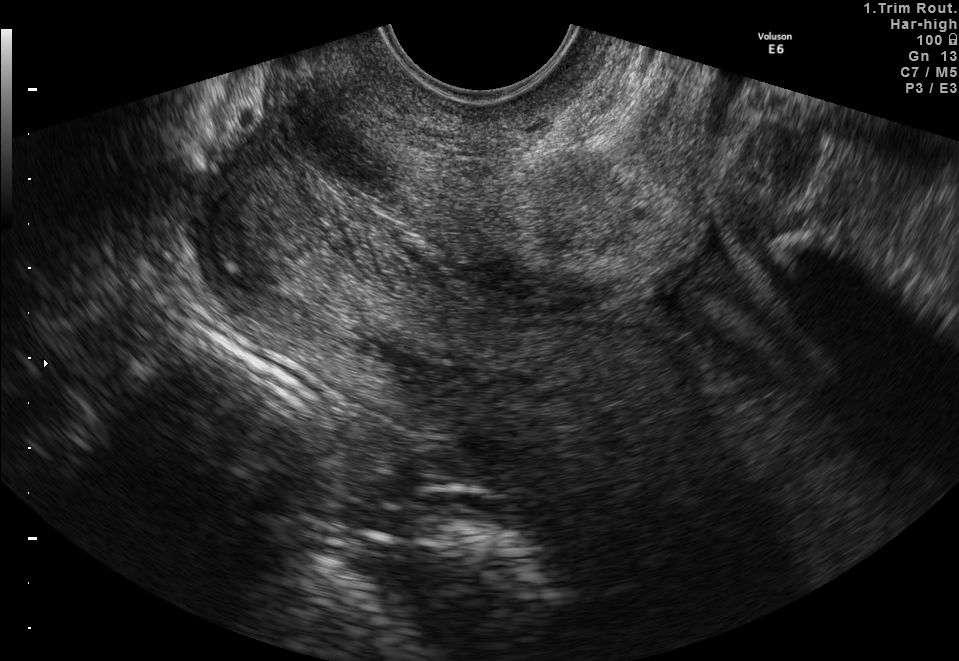
This is a 2D ultrasound frame. Does it show fetal abdomen, fetal brain, fetal femur, fetal thorax, maternal cervix, or other? If it's fetal brain and one of the three standard brain planes (trans-thalamic, trans-cerebellum, trans-ventricular), name which.

Maternal cervix